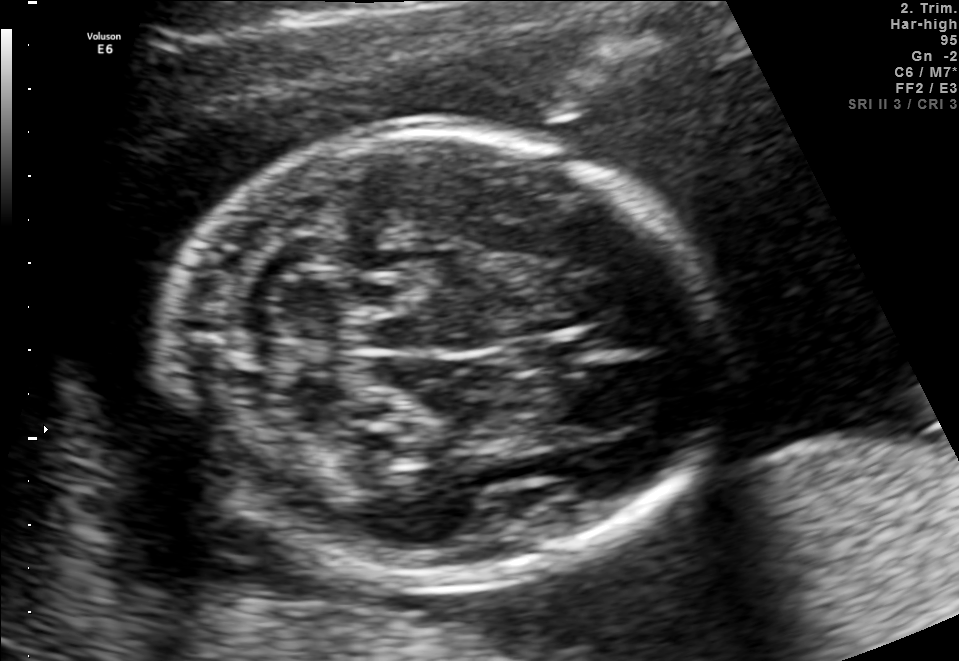
Fetal brain, trans-cerebellum plane. Where is the cavum septum pellucidum?

CSP bounding box: [504,333,574,375]